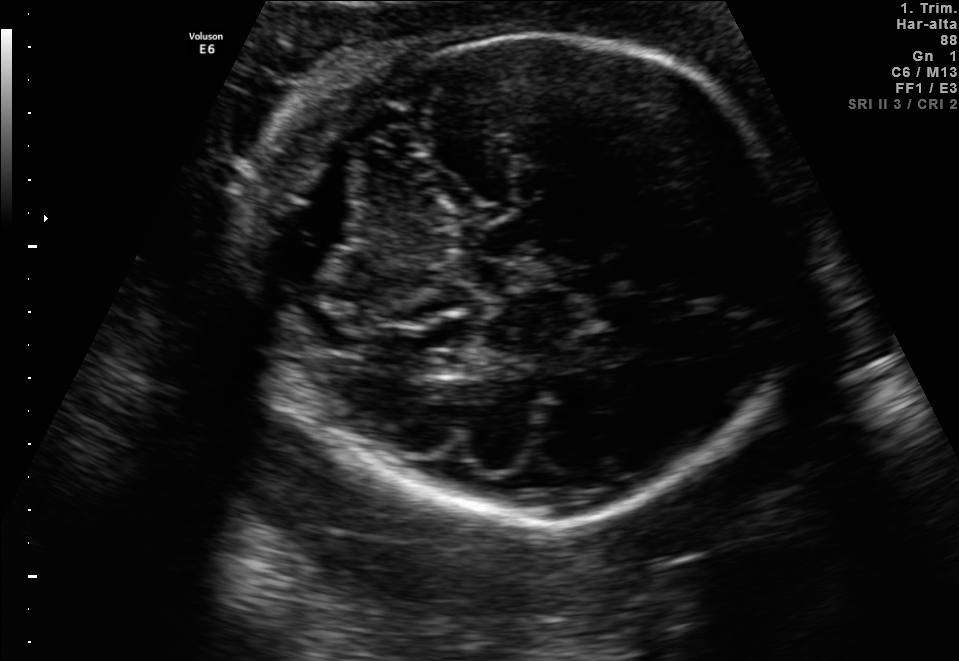
This is a 2D ultrasound frame. Does it show fetal abdomen, fetal brain, fetal femur, fetal thorax, maternal cervix, or other? If it's fetal brain and one of the three standard brain planes (trans-thalamic, trans-cerebellum, trans-ventricular), name which.

Fetal brain (trans-cerebellum plane)